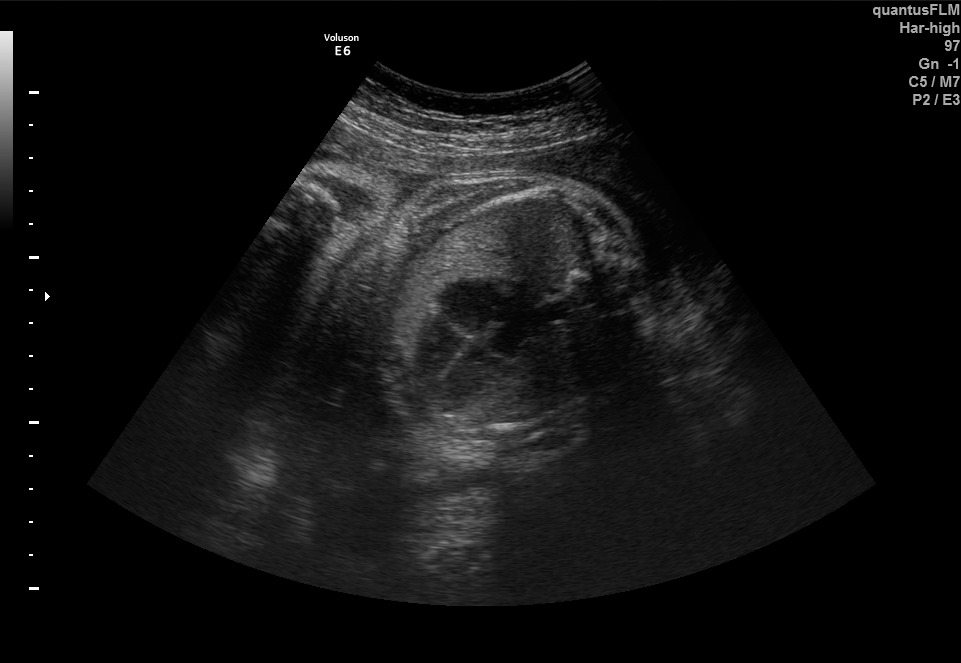
This is a 2D ultrasound frame. Does it show fetal abdomen, fetal brain, fetal femur, fetal thorax, maternal cervix, or other? If it's fetal brain and one of the three standard brain planes (trans-thalamic, trans-cerebellum, trans-ventricular), name which.

Fetal thorax